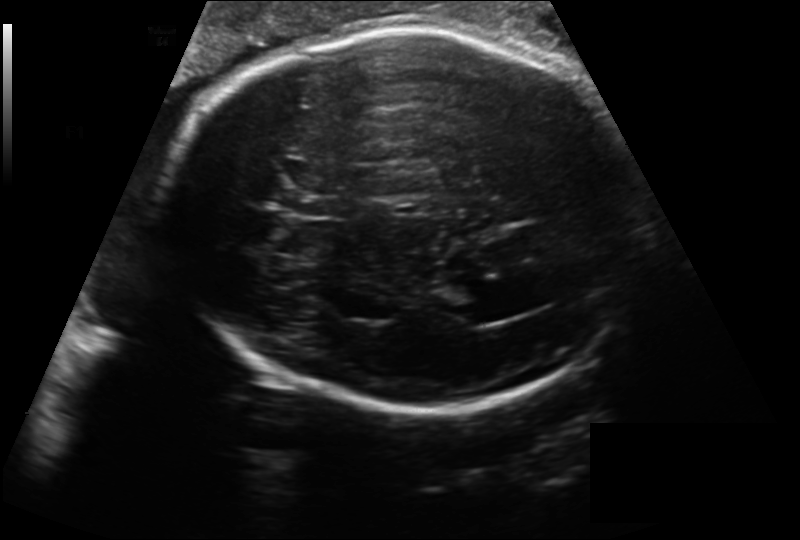
Fetal head ultrasound. Image width: 174.3 mm. Locate the fetal head.

Head: [163,30,646,410]